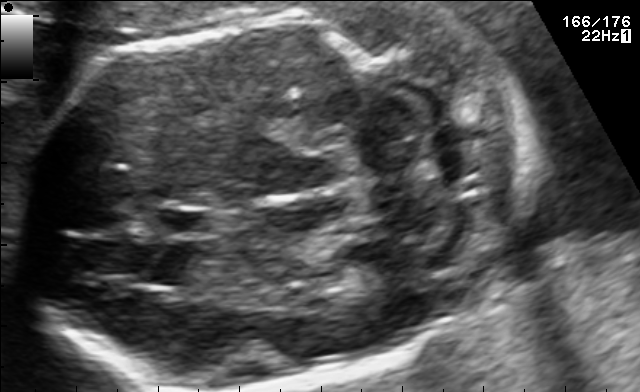
In this fetal brain, trans-cerebellum plane, give bounding boxes for the head outline, cavum septum pellucidum (CSP), and lateral ventricle (LV), where visible.

Head: [18,5,539,388]
CSP: [152,207,220,237]